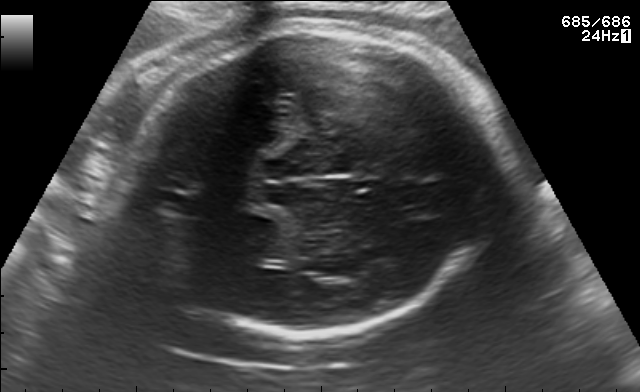
In this fetal brain, trans-thalamic plane, give the bounding box of the fetal head.

[128,24,501,334]